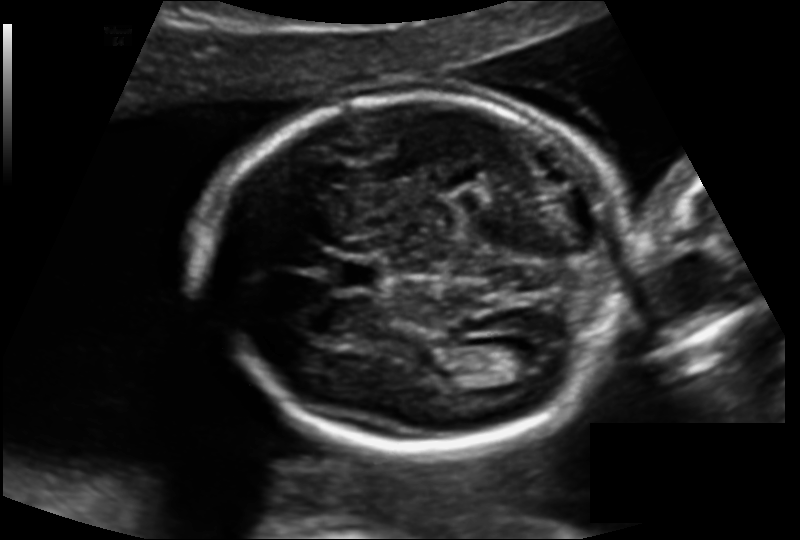
Measure the fetal head circumference shown in this ultrasound image. Image width: 110.2 mm.

Head circumference: 174.0 mm.